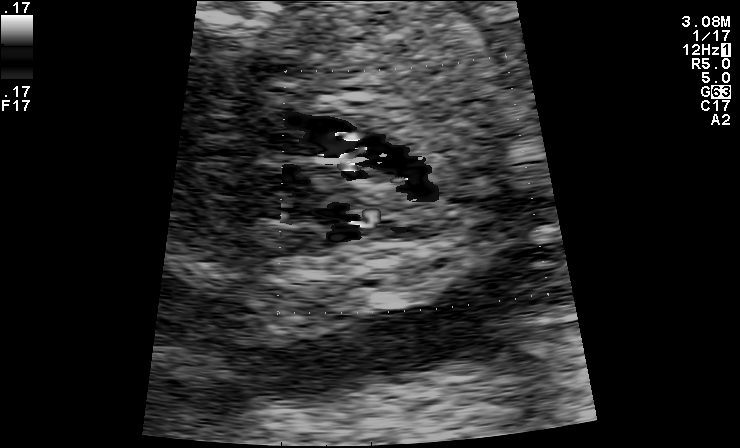
Which standard ultrasound plane is shown: fetal abdomen, fetal brain, fetal femur, fetal thorax, maternal cervix, or other? If it's fetal brain and one of the three standard brain planes (trans-thalamic, trans-cerebellum, trans-ventricular), name which.

Other